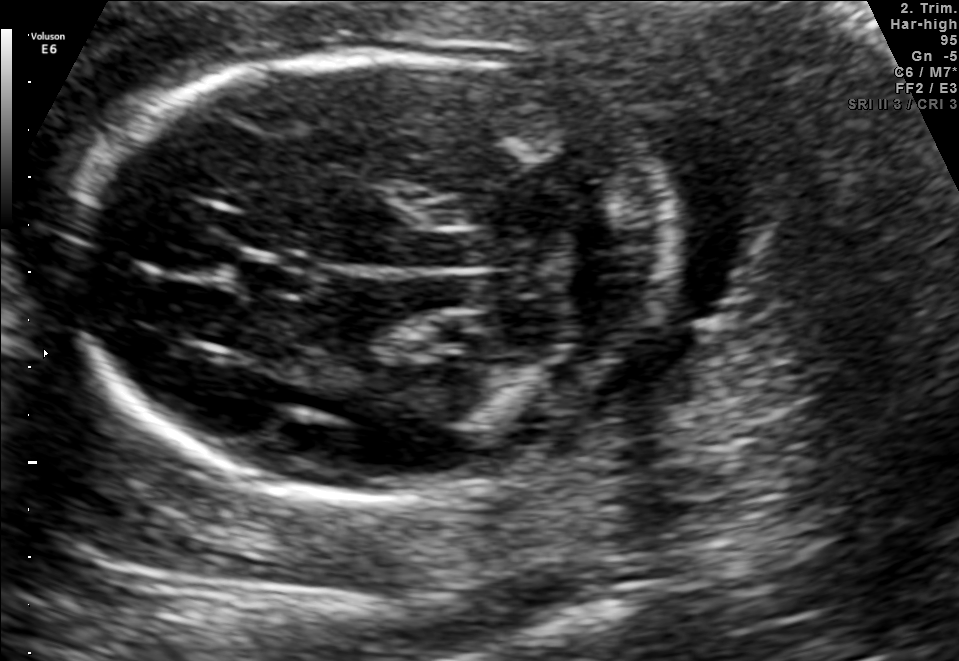
Fetal brain, trans-cerebellum plane. Give [x1,y1,x2,y2] bounding boxes for each visible structure among: fetal head, CSP, LV.

Head: [68,55,673,496]
CSP: [236,253,312,300]